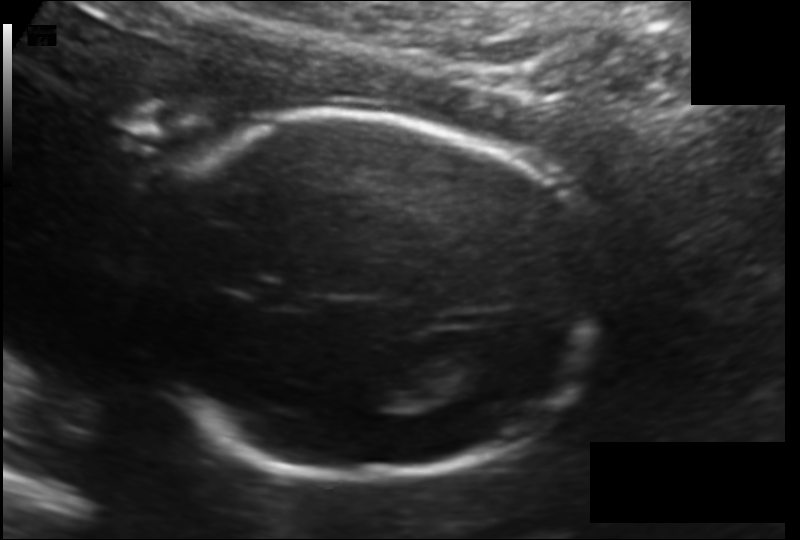
What is the fetal head circumference? Image width is 107.8 mm.

181.5 mm